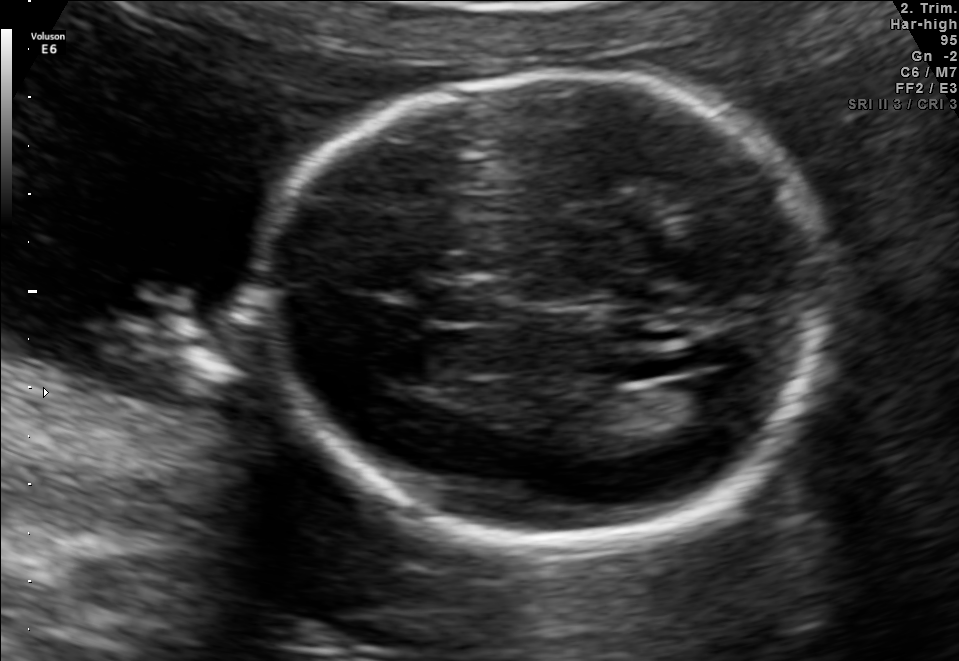
Classify this ultrasound image as one of these — fetal abdomen, fetal brain, fetal femur, fetal thorax, maternal cervix, or other. If it's fetal brain and one of the three standard brain planes (trans-thalamic, trans-cerebellum, trans-ventricular), name which.

Fetal brain (trans-ventricular plane)